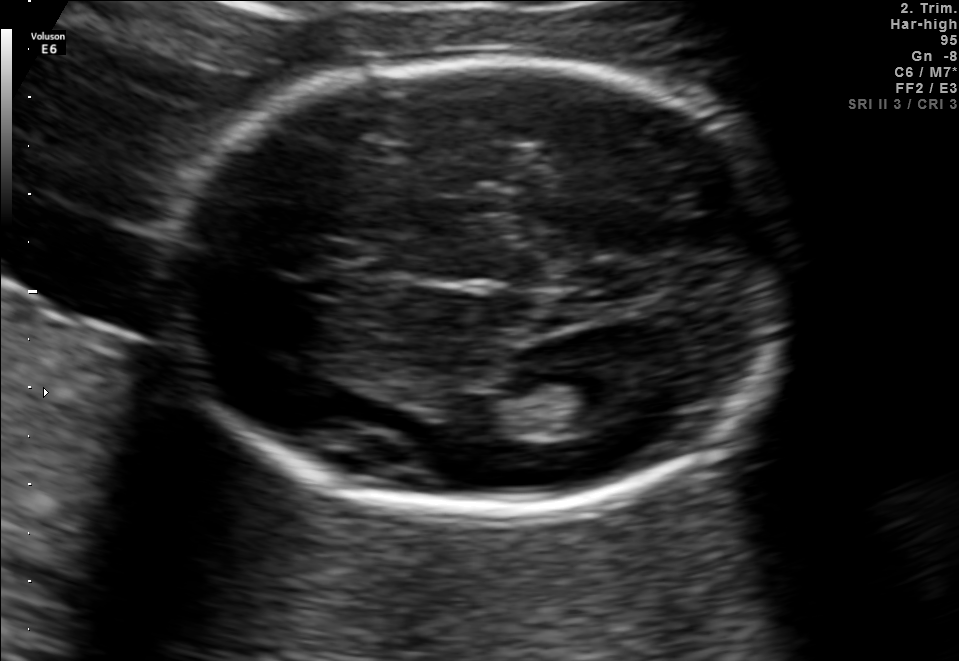
In this fetal brain, trans-thalamic plane, give bounding boxes for the head outline, cavum septum pellucidum (CSP), and lateral ventricle (LV), where visible.

Head: [161,58,792,513]
Lateral ventricle: [523,363,633,436]